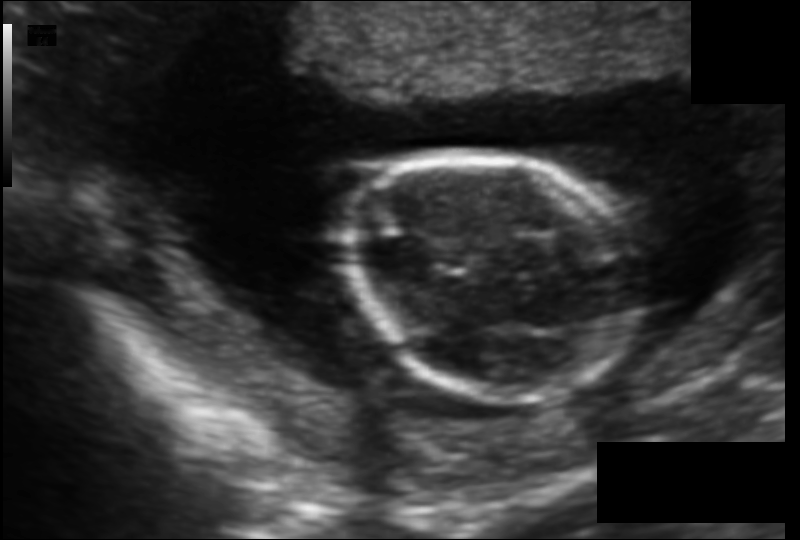
Fetal head ultrasound. Image width: 92.1 mm. Give [x1,y1,x2,y2] bounding boxes for each visible structure among: fetal head, CSP, LV.

Head: [347,149,643,403]